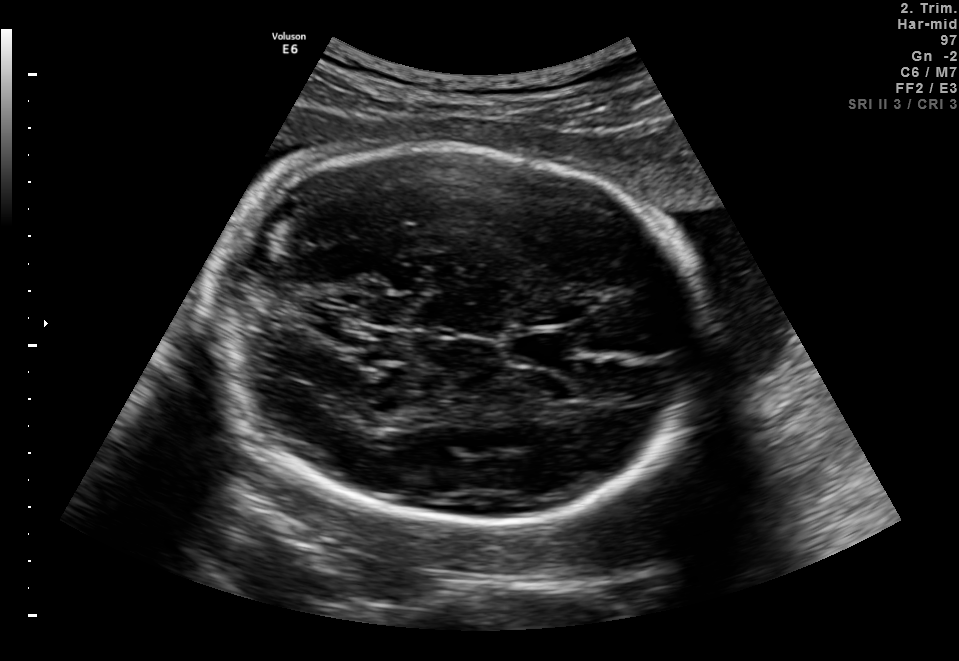
In this fetal brain, trans-thalamic plane, give the bounding box of the fetal head.

[214,145,719,530]